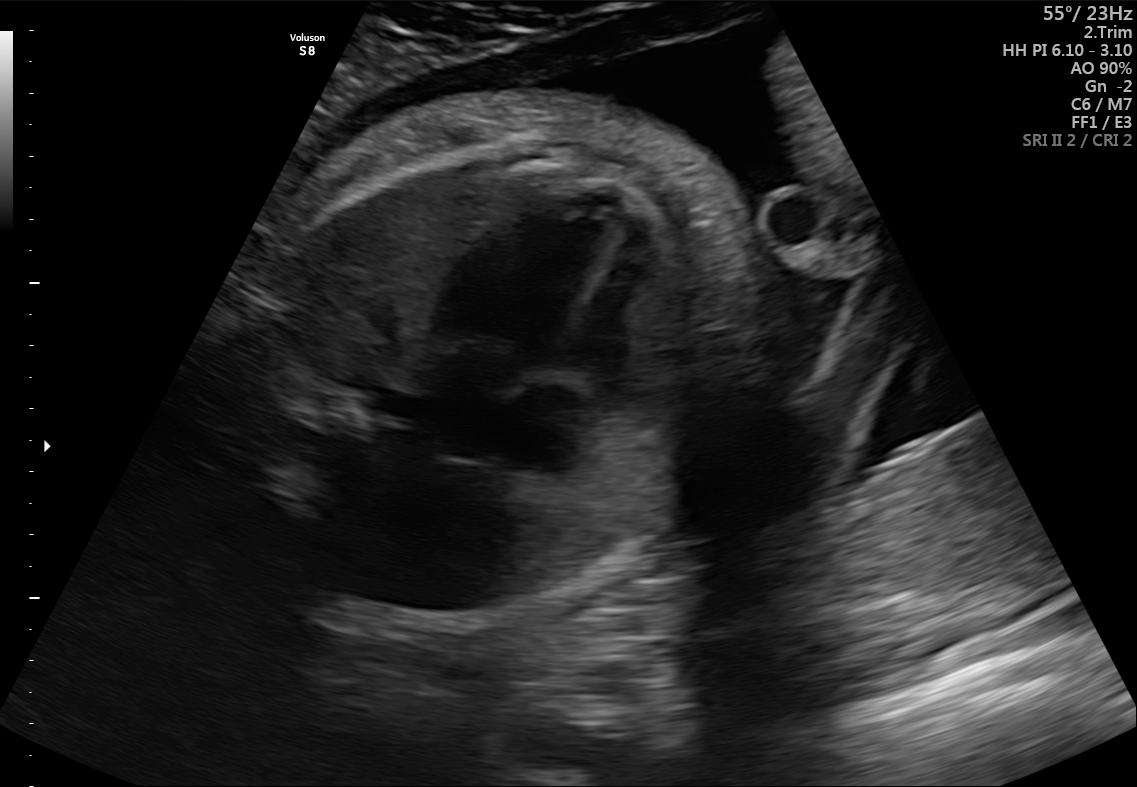
Identify the standard plane in this ultrasound image: fetal abdomen, fetal brain, fetal femur, fetal thorax, maternal cervix, or other. If it's fetal brain and one of the three standard brain planes (trans-thalamic, trans-cerebellum, trans-ventricular), name which.

Fetal thorax